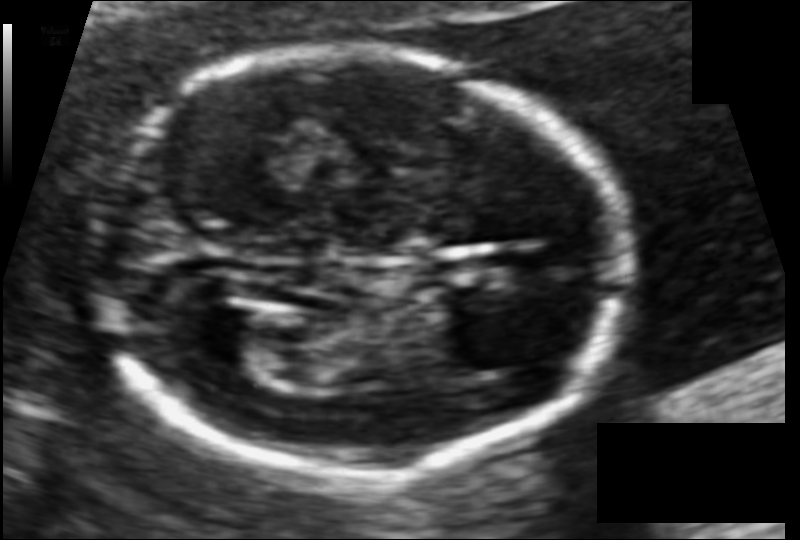
In this fetal head ultrasound, give bounding boxes for the head outline, cavum septum pellucidum (CSP), and lateral ventricle (LV), where visible. Image width: 69.9 mm.

Head: [96,49,619,475]
Lateral ventricle: [180,298,276,373]